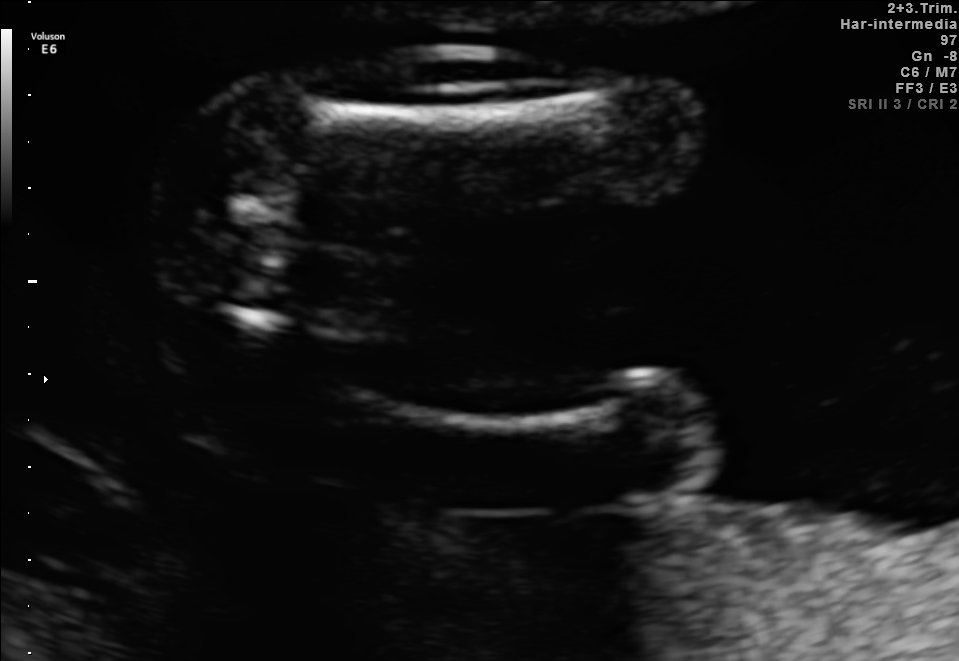
This is a 2D ultrasound frame. Does it show fetal abdomen, fetal brain, fetal femur, fetal thorax, maternal cervix, or other? If it's fetal brain and one of the three standard brain planes (trans-thalamic, trans-cerebellum, trans-ventricular), name which.

Fetal femur